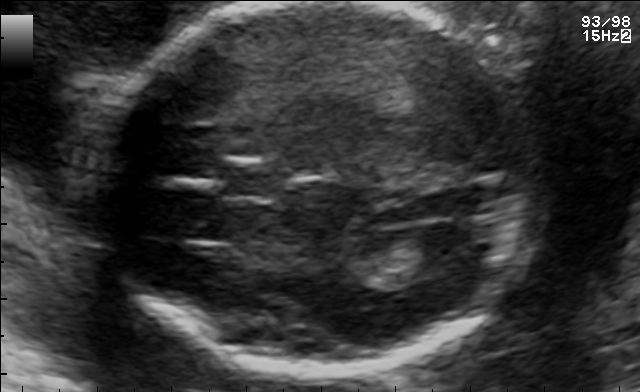
Fetal brain, trans-ventricular plane. Locate the fetal head.

Head: [78,2,555,379]